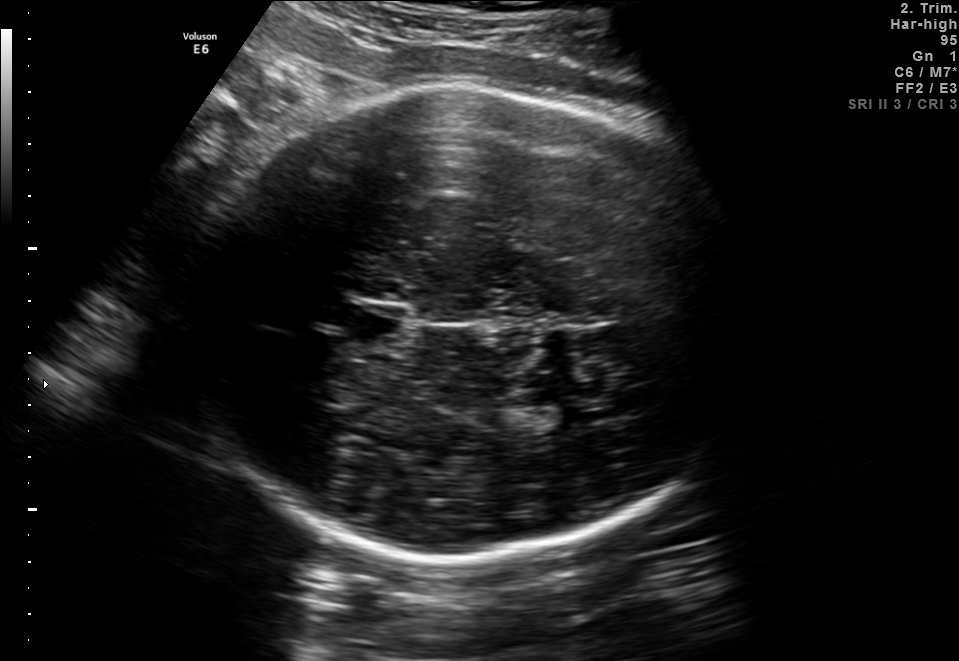
Fetal brain, trans-thalamic plane. Locate the cavum septum pellucidum.

CSP: [333,301,408,351]